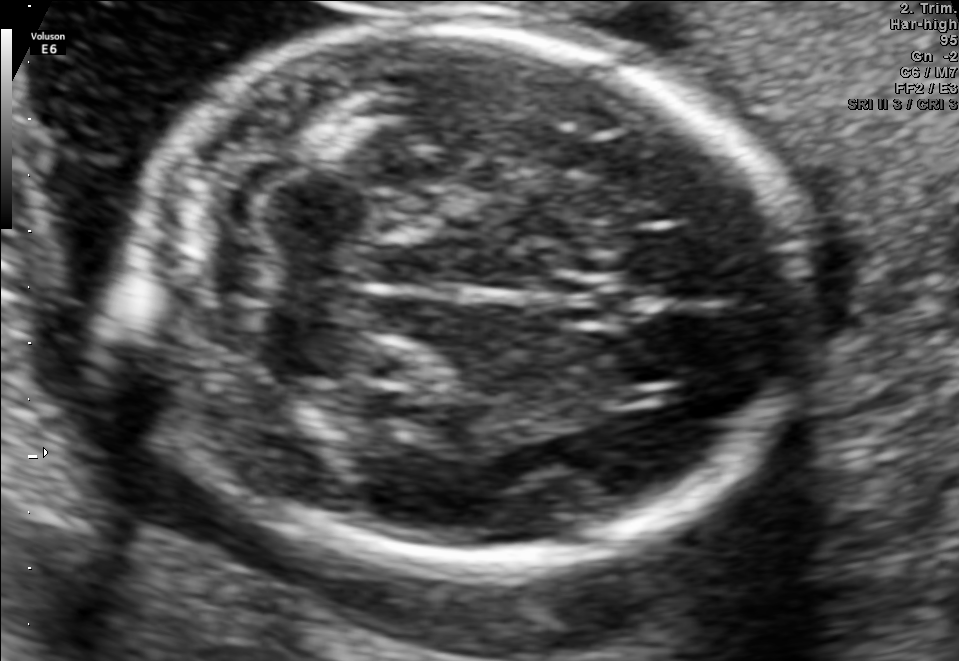
In this fetal brain, trans-cerebellum plane, give bounding boxes for the head outline, cavum septum pellucidum (CSP), and lateral ventricle (LV), where visible.

Head: [132,26,801,567]